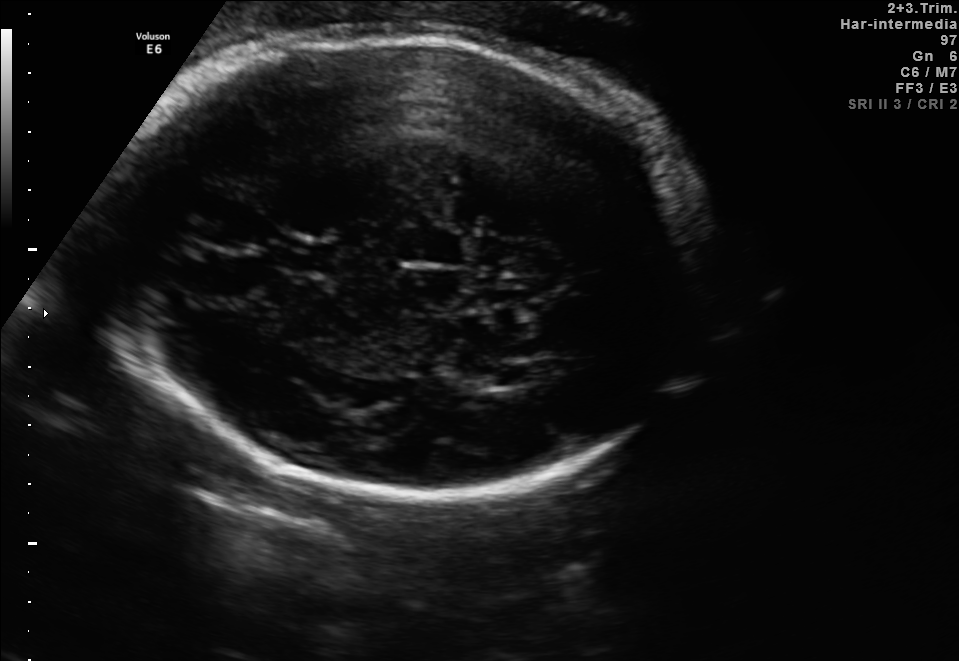
Fetal brain, trans-ventricular plane. Locate the lateral ventricle.

Lateral ventricle: [493,362,529,388]